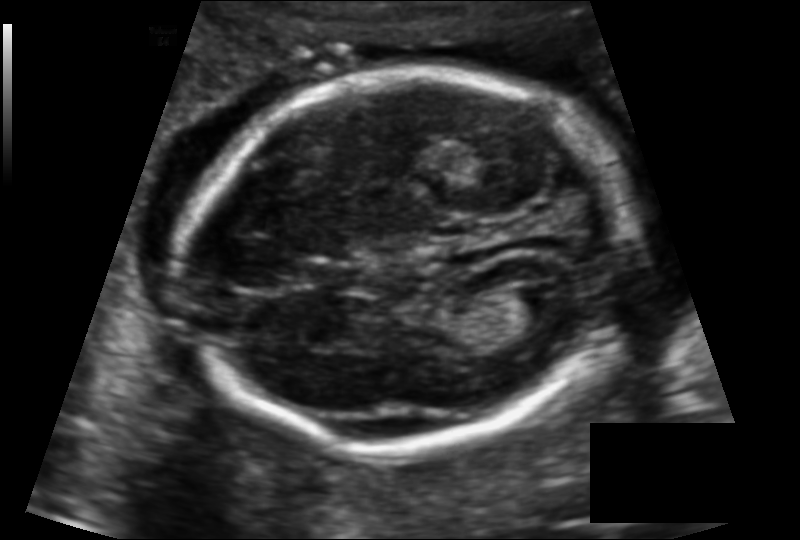
Fetal head ultrasound. Image width: 99.3 mm. Locate the fetal head and, if visible, the cavum septum pellucidum (CSP) and lateral ventricle (LV). Give bounding boxes as [x1,y1,x2,y2].

Head: [178,74,634,453]
Lateral ventricle: [505,276,577,332]